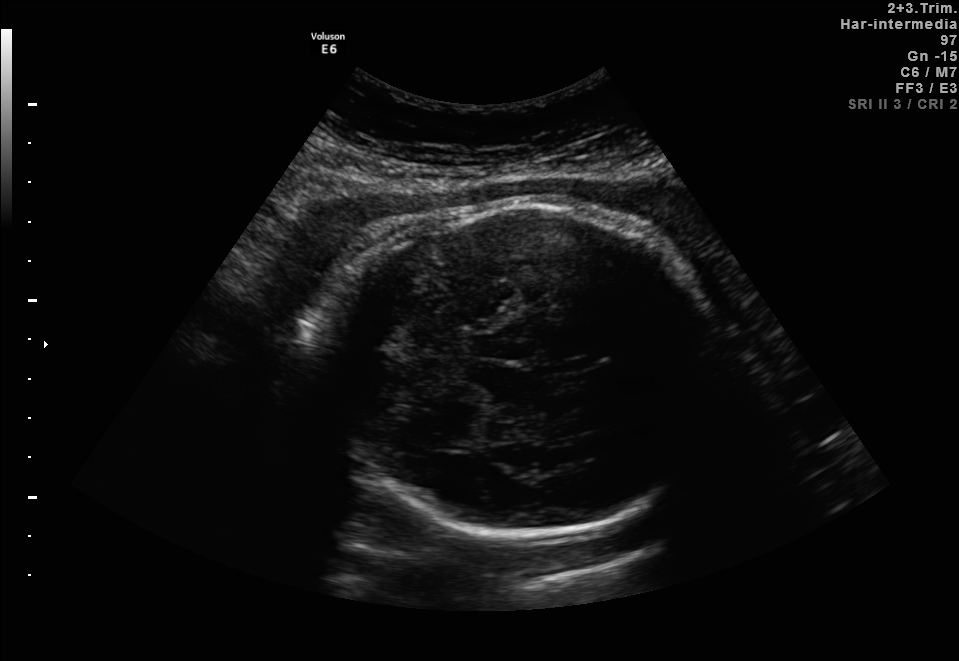
Fetal brain, trans-thalamic plane. Give [x1,y1,x2,y2] bounding boxes for each visible structure among: fetal head, CSP, LV.

Head: [310,198,721,539]